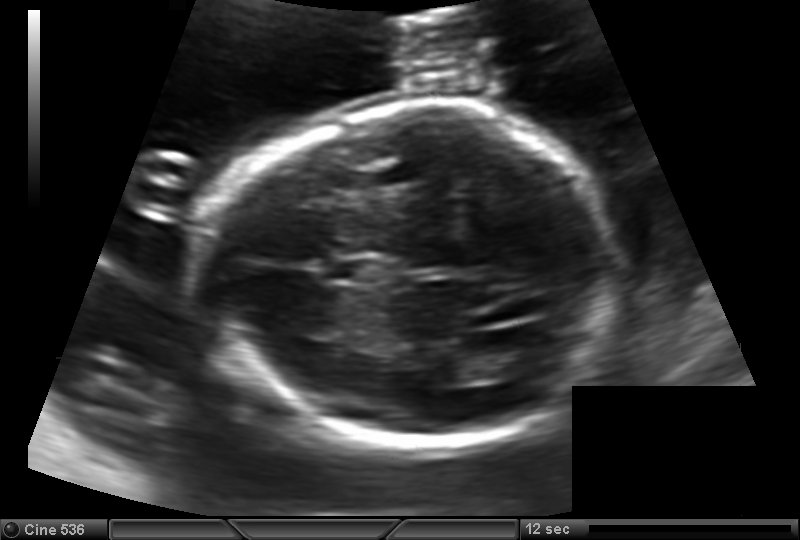
Fetal head ultrasound. Image width: 115.2 mm. Where is the cavum septum pellucidum?

CSP bounding box: [335,259,379,282]